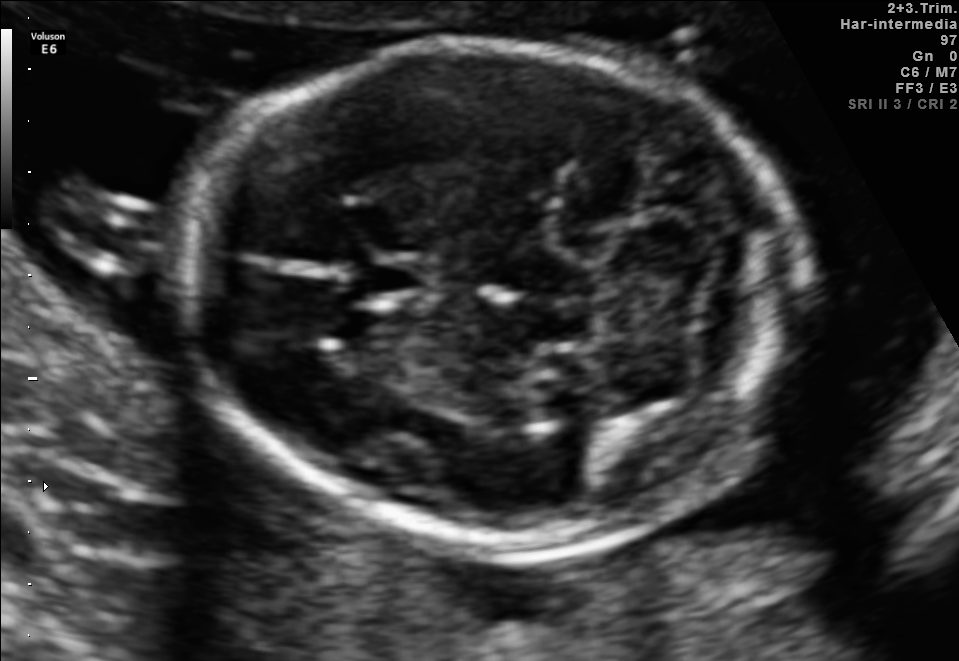
Which standard ultrasound plane is shown: fetal abdomen, fetal brain, fetal femur, fetal thorax, maternal cervix, or other? If it's fetal brain and one of the three standard brain planes (trans-thalamic, trans-cerebellum, trans-ventricular), name which.

Fetal brain (trans-cerebellum plane)